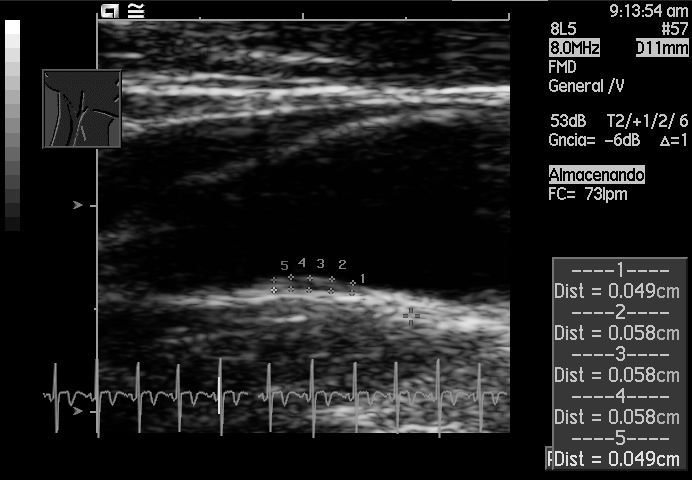
This is a 2D ultrasound frame. Does it show fetal abdomen, fetal brain, fetal femur, fetal thorax, maternal cervix, or other? If it's fetal brain and one of the three standard brain planes (trans-thalamic, trans-cerebellum, trans-ventricular), name which.

Other